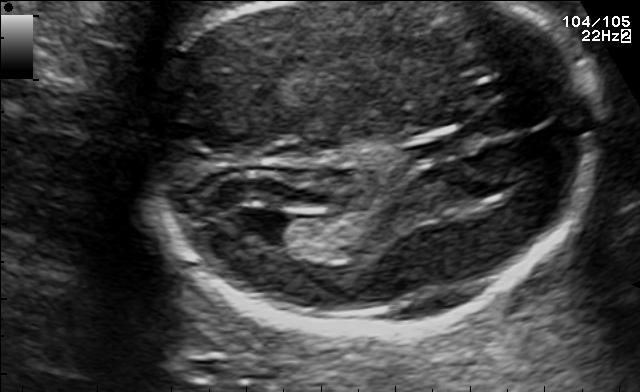
Fetal brain, trans-ventricular plane. Locate the lateral ventricle.

Lateral ventricle: [227,197,305,249]